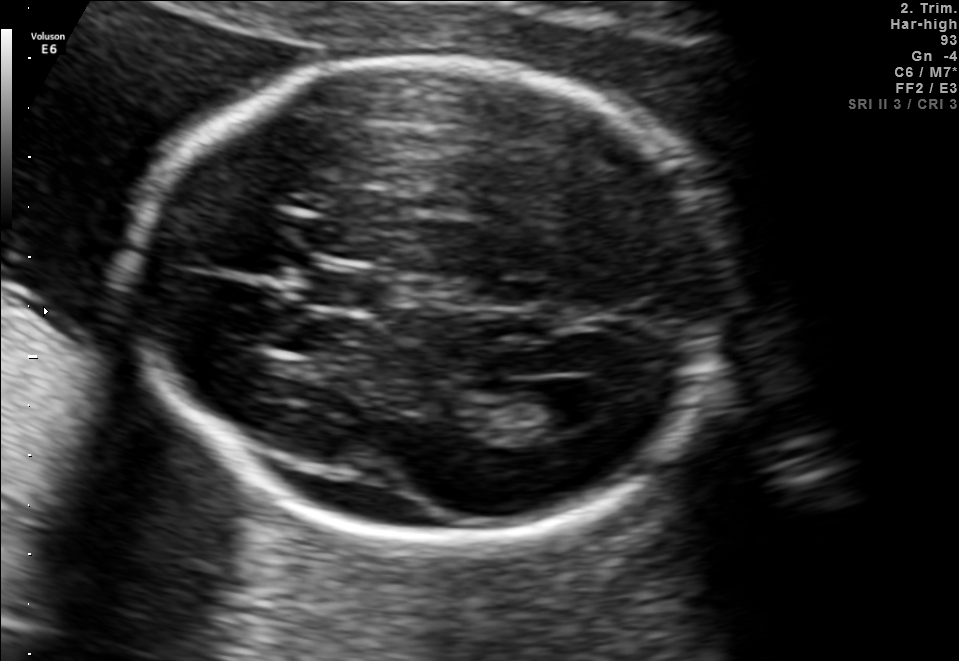
Fetal brain, trans-ventricular plane. Give [x1,y1,x2,y2] bounding boxes for each visible structure among: fetal head, CSP, LV.

Head: [122,50,739,553]
CSP: [299,267,377,311]
Lateral ventricle: [542,376,621,430]